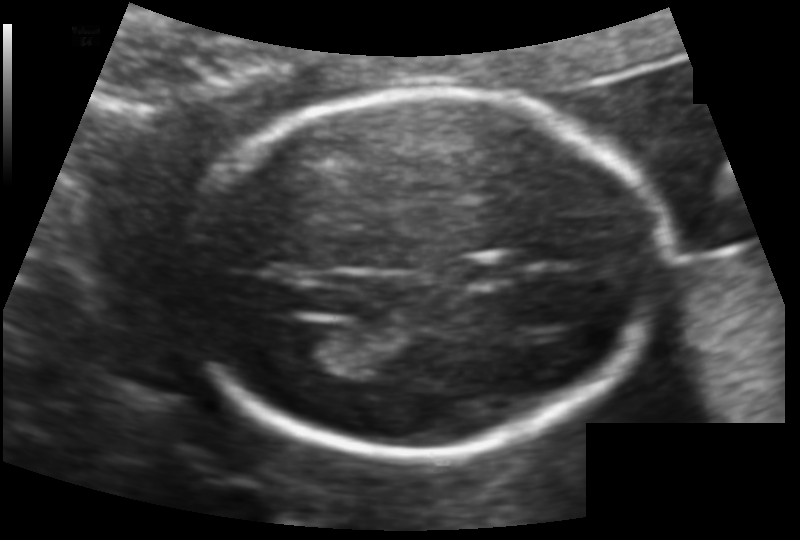
Fetal head ultrasound. Image width: 90.1 mm. Locate the fetal head and, if visible, the cavum septum pellucidum (CSP) and lateral ventricle (LV). Give bounding boxes as [x1,y1,x2,y2].

Head: [184,92,618,457]
CSP: [457,252,522,288]
Lateral ventricle: [276,318,351,371]